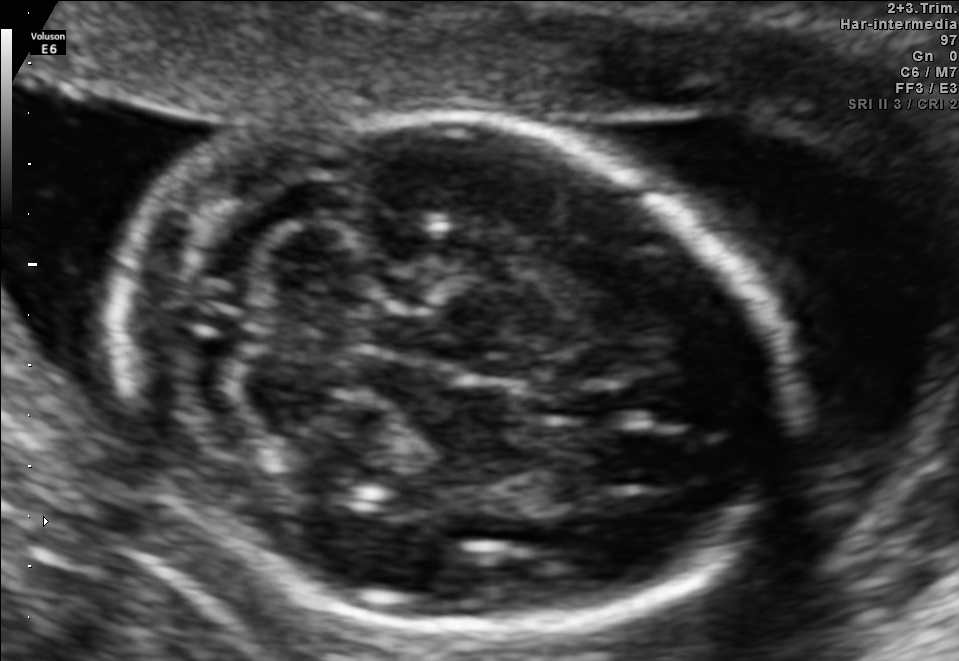
Fetal brain, trans-cerebellum plane. Locate the fetal head.

Head: [107,109,796,632]